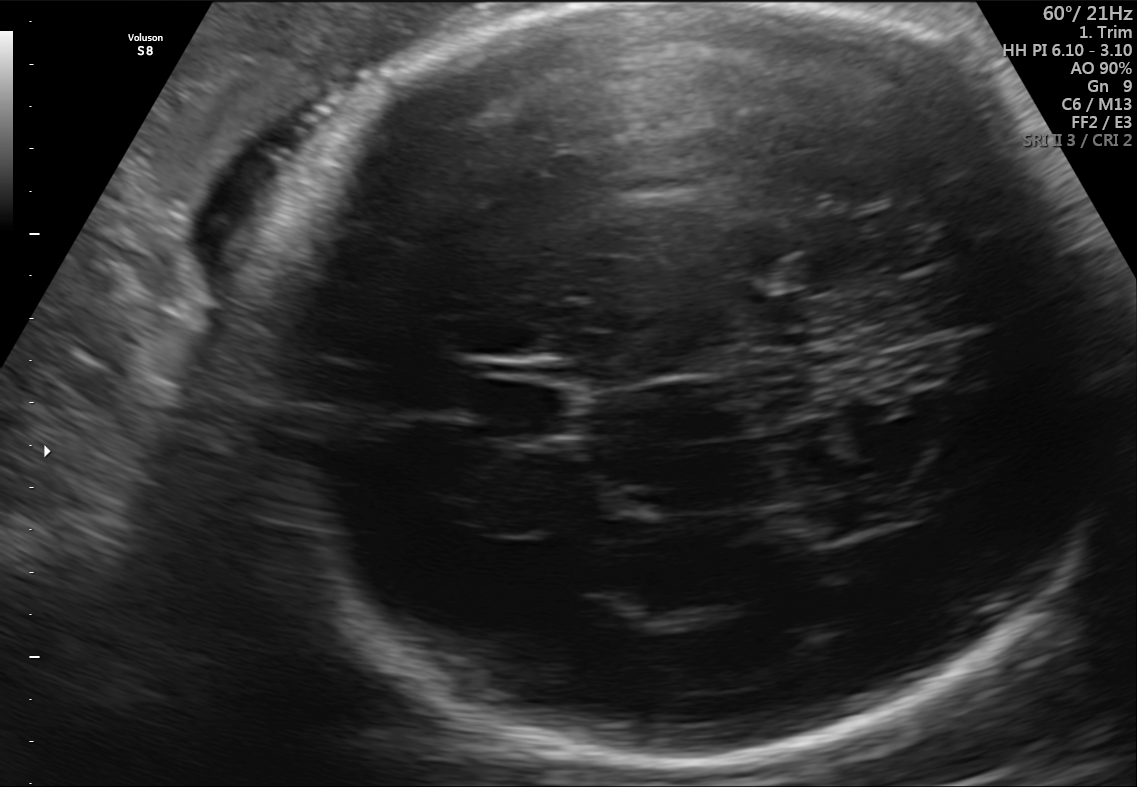
In this fetal brain, trans-thalamic plane, give the bounding box of the fetal head.

[260,10,1105,780]